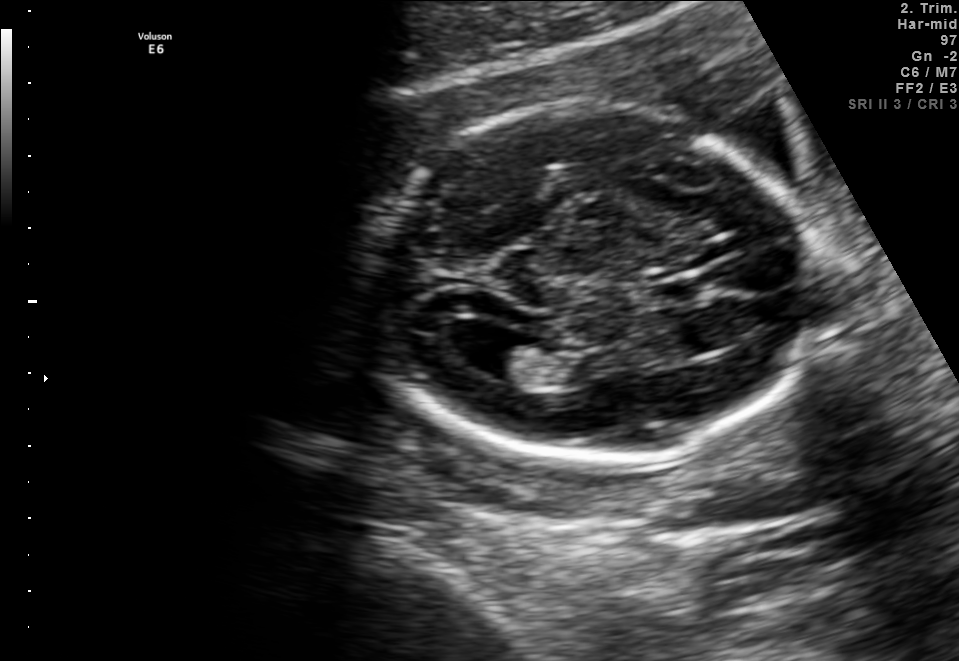
Fetal brain, trans-ventricular plane. Locate the fetal head and, if visible, the cavum septum pellucidum (CSP) and lateral ventricle (LV). Give bounding boxes as [x1,y1,x2,y2].

Head: [358,104,831,475]
CSP: [646,273,717,308]
Lateral ventricle: [453,315,535,385]